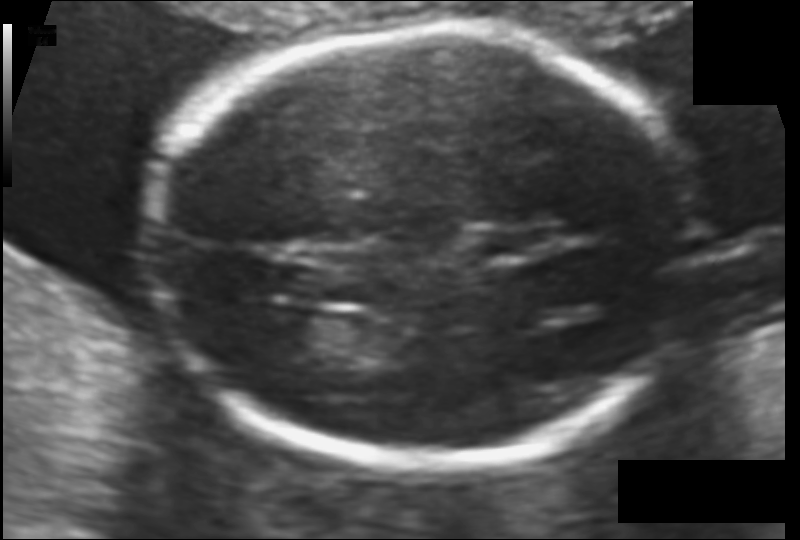
In this fetal head ultrasound, give the bounding box of the fetal head. Image width: 82.1 mm.

[149,29,697,465]